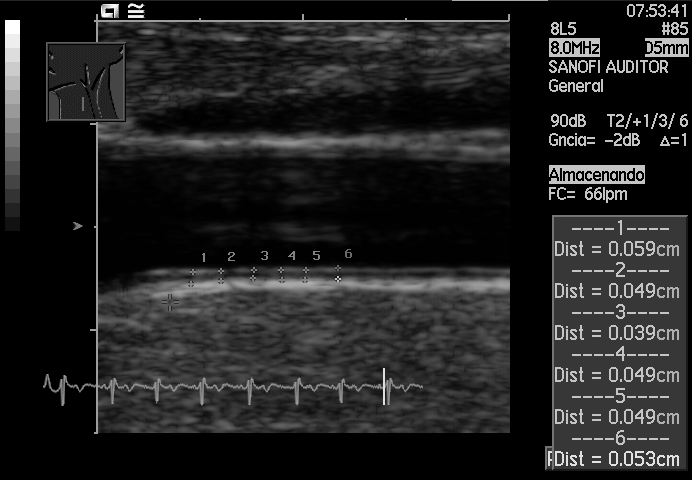
Which standard ultrasound plane is shown: fetal abdomen, fetal brain, fetal femur, fetal thorax, maternal cervix, or other? If it's fetal brain and one of the three standard brain planes (trans-thalamic, trans-cerebellum, trans-ventricular), name which.

Other